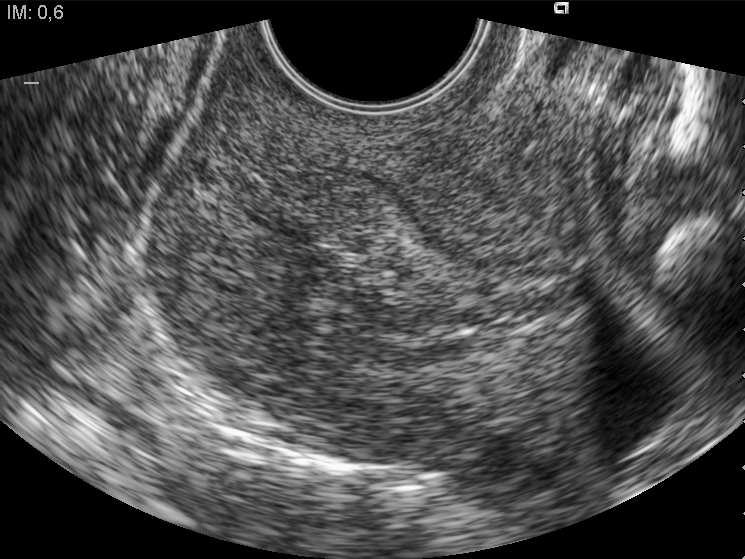
Classify this ultrasound image as one of these — fetal abdomen, fetal brain, fetal femur, fetal thorax, maternal cervix, or other. If it's fetal brain and one of the three standard brain planes (trans-thalamic, trans-cerebellum, trans-ventricular), name which.

Maternal cervix